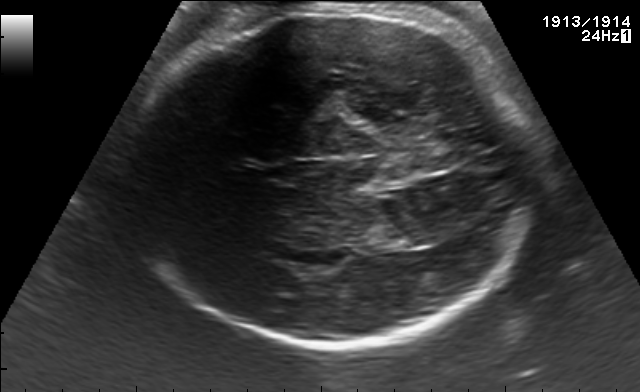
Fetal brain, trans-thalamic plane. Where is the fetal head?

Head bounding box: [120,13,527,349]